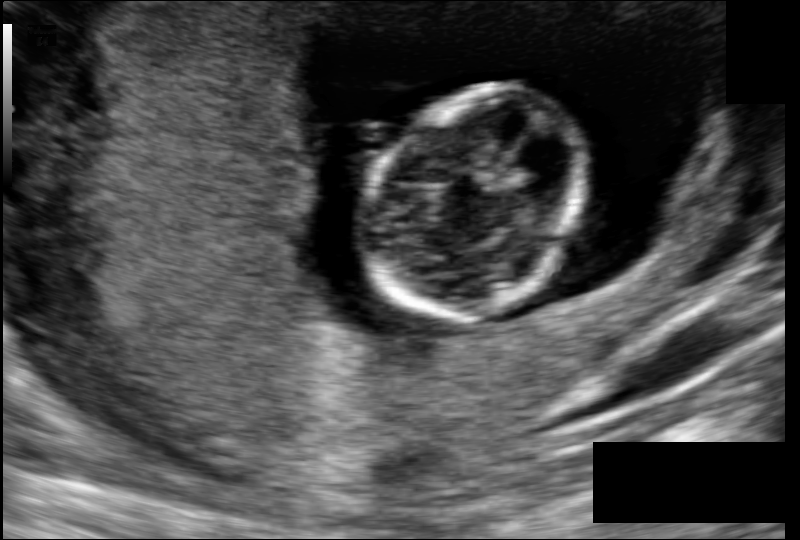
Estimate the fetal head circumference from this 2D ultrasound.

Head circumference: 77.5 mm (image width 86.3 mm).